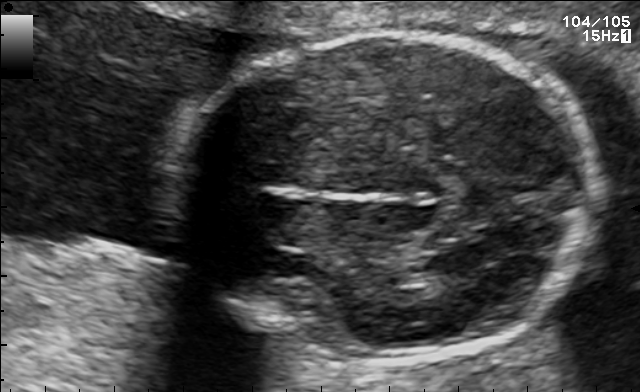
Fetal brain, trans-thalamic plane. Give [x1,y1,x2,y2] bounding boxes for each visible structure among: fetal head, CSP, LV.

Head: [166,34,600,364]